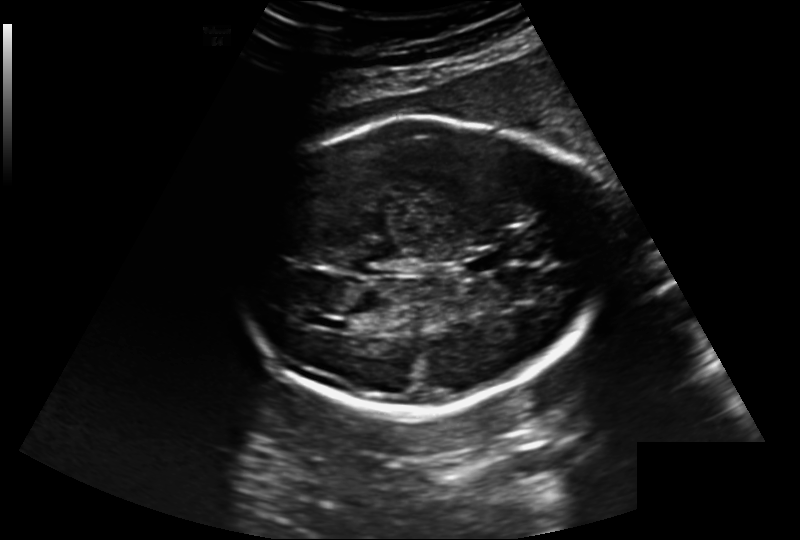
Fetal head ultrasound. Image width: 175.6 mm. Locate the fetal head.

Head: [235,115,610,413]